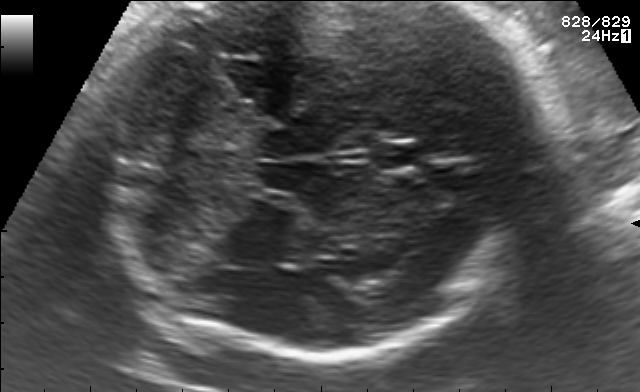
Fetal brain, trans-cerebellum plane. Give [x1,y1,x2,y2] bounding boxes for each visible structure among: fetal head, CSP, LV.

Head: [115,2,557,356]
CSP: [372,140,420,171]